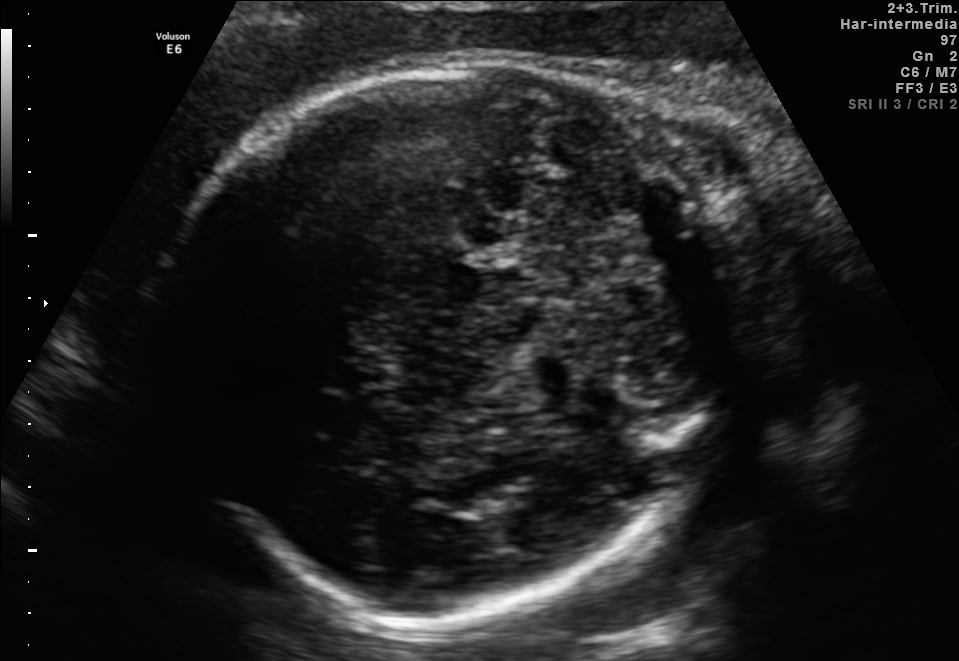
Fetal brain, trans-thalamic plane. Where is the fetal head?

Head bounding box: [162,61,771,618]